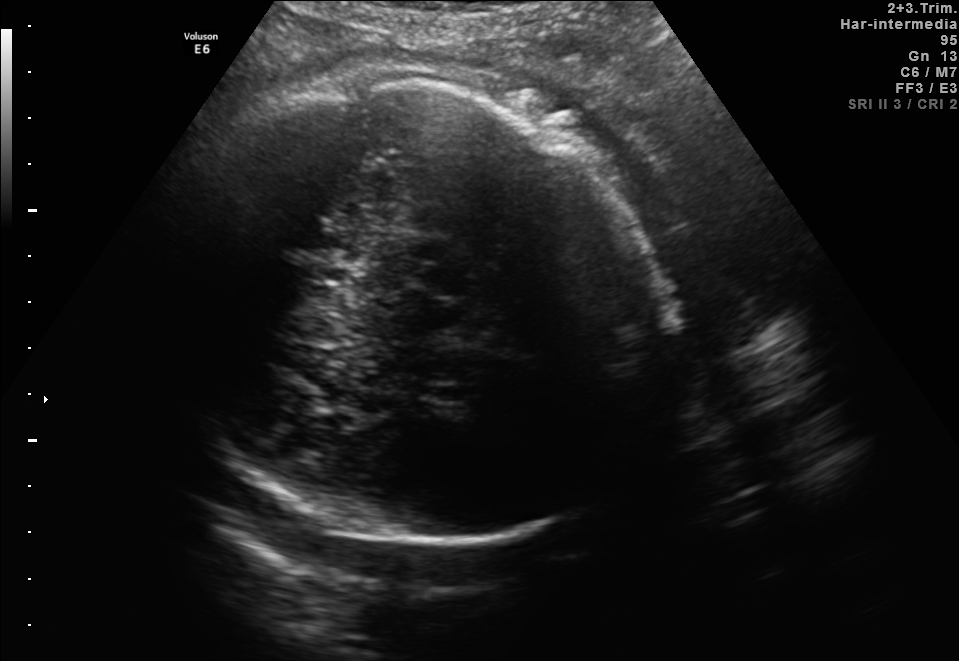
In this fetal brain, trans-thalamic plane, give bounding boxes for the head outline, cavum septum pellucidum (CSP), and lateral ventricle (LV), where visible.

Head: [140,83,677,542]